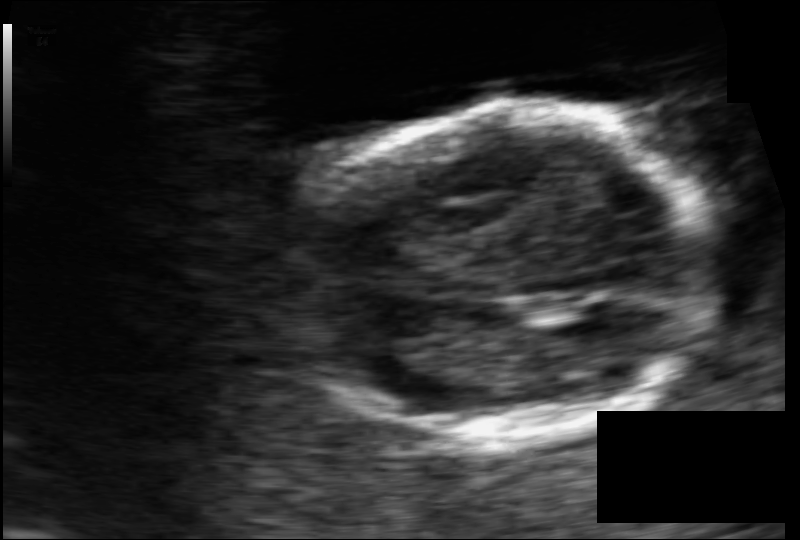
What is the fetal head circumference? Image width is 67.0 mm.

103.9 mm